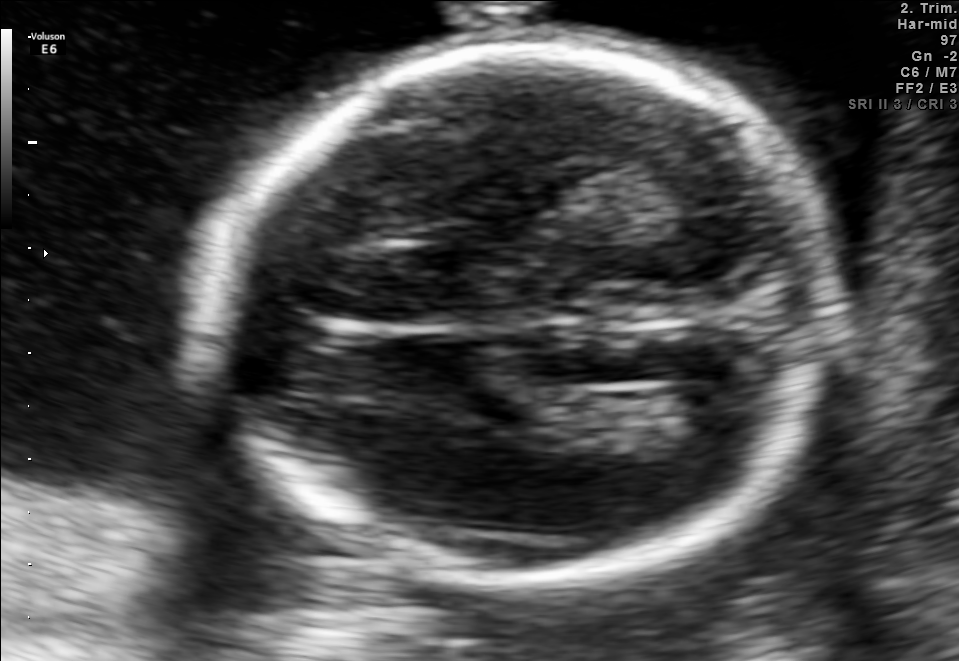
Fetal brain, trans-ventricular plane. Give [x1,y1,x2,y2] bounding boxes for each visible structure among: fetal head, CSP, LV.

Head: [218,39,841,590]